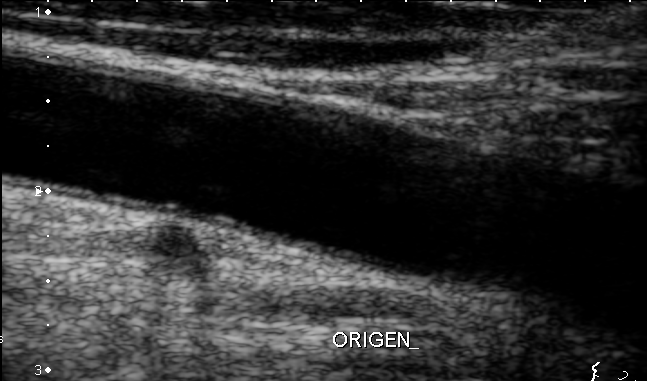
Which standard ultrasound plane is shown: fetal abdomen, fetal brain, fetal femur, fetal thorax, maternal cervix, or other? If it's fetal brain and one of the three standard brain planes (trans-thalamic, trans-cerebellum, trans-ventricular), name which.

Other